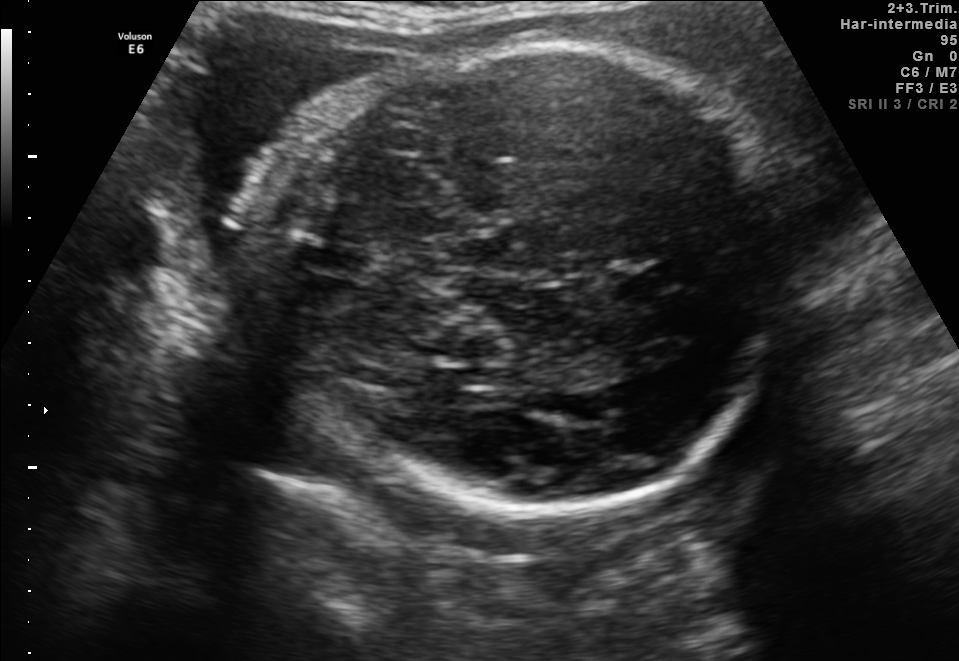
Identify the standard plane in this ultrasound image: fetal abdomen, fetal brain, fetal femur, fetal thorax, maternal cervix, or other. If it's fetal brain and one of the three standard brain planes (trans-thalamic, trans-cerebellum, trans-ventricular), name which.

Fetal brain (trans-thalamic plane)